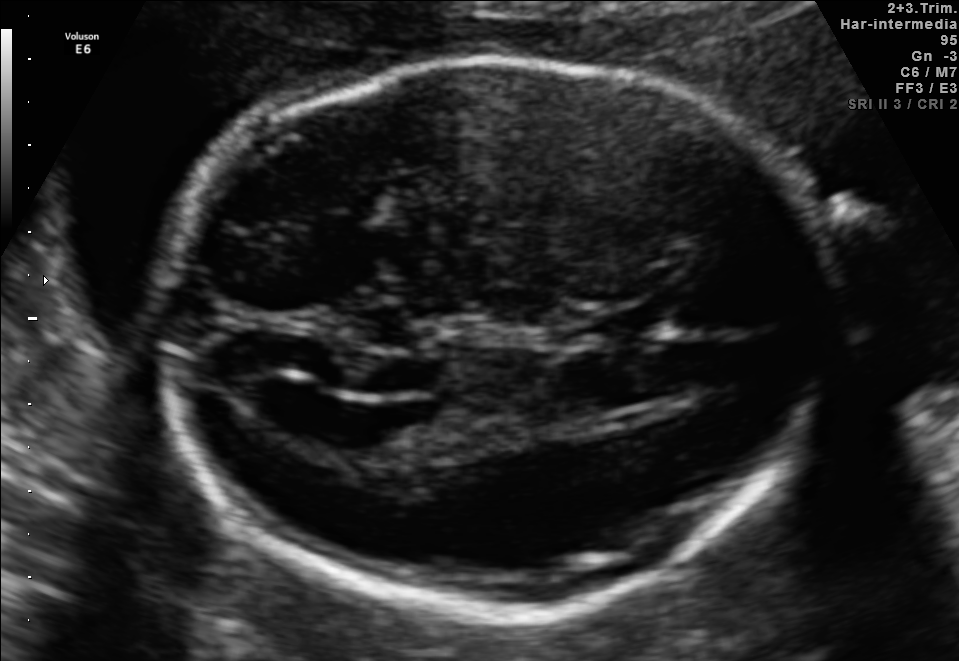
Which standard ultrasound plane is shown: fetal abdomen, fetal brain, fetal femur, fetal thorax, maternal cervix, or other? If it's fetal brain and one of the three standard brain planes (trans-thalamic, trans-cerebellum, trans-ventricular), name which.

Fetal brain (trans-ventricular plane)